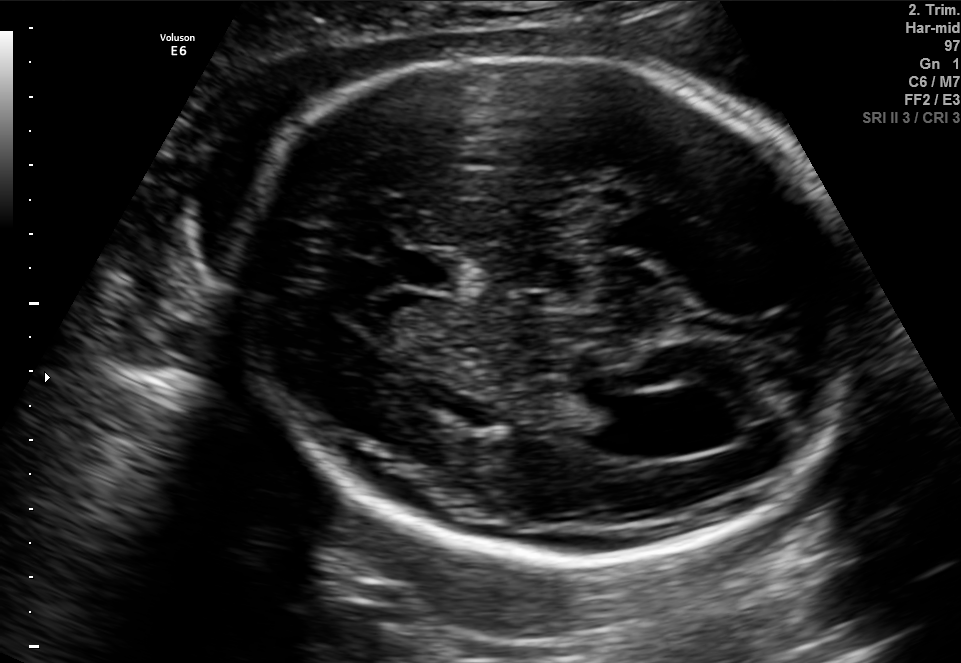
Fetal brain, trans-ventricular plane. Locate the cavum septum pellucidum.

CSP: [375,244,472,296]